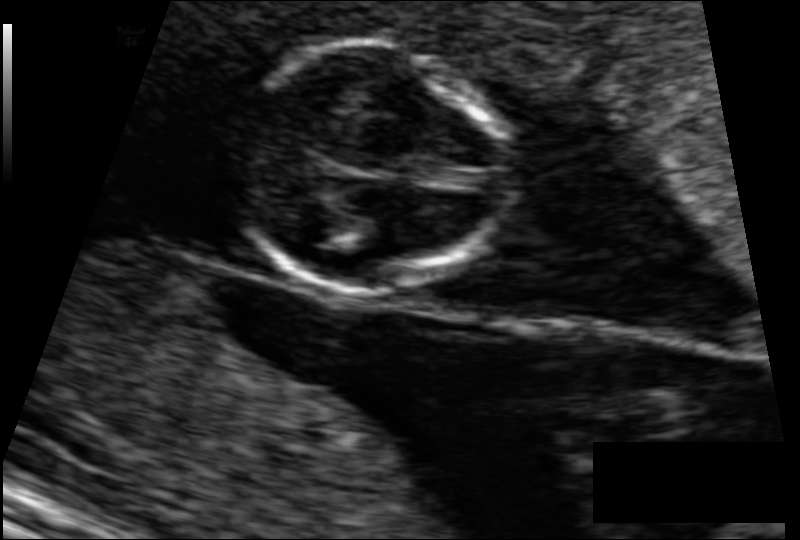
Estimate the fetal head circumference from this 2D ultrasound. Image width: 66.3 mm.

Head circumference: 70.1 mm.